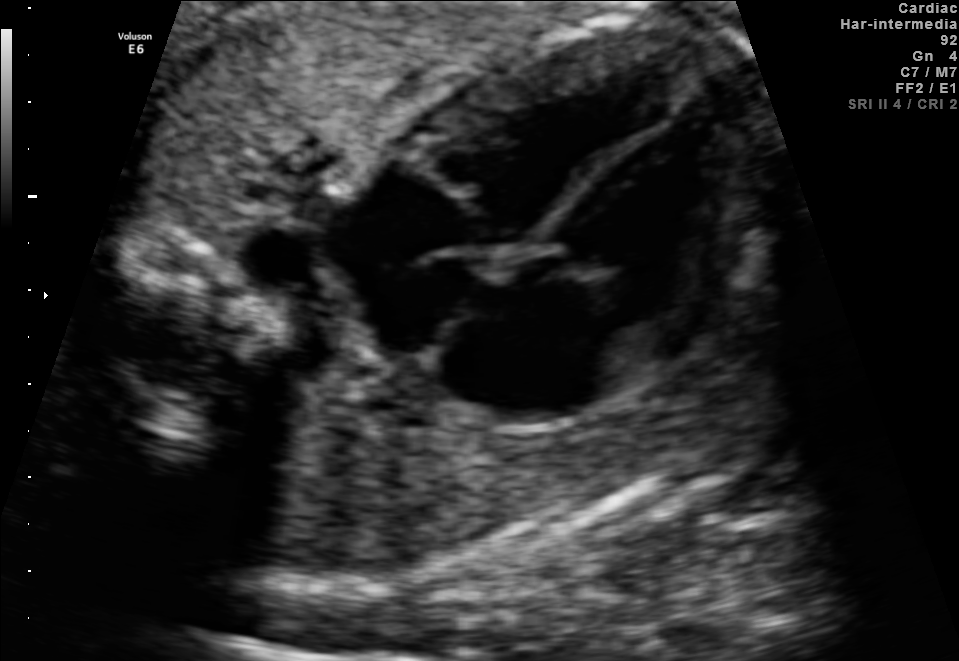
Identify the standard plane in this ultrasound image: fetal abdomen, fetal brain, fetal femur, fetal thorax, maternal cervix, or other. If it's fetal brain and one of the three standard brain planes (trans-thalamic, trans-cerebellum, trans-ventricular), name which.

Fetal thorax